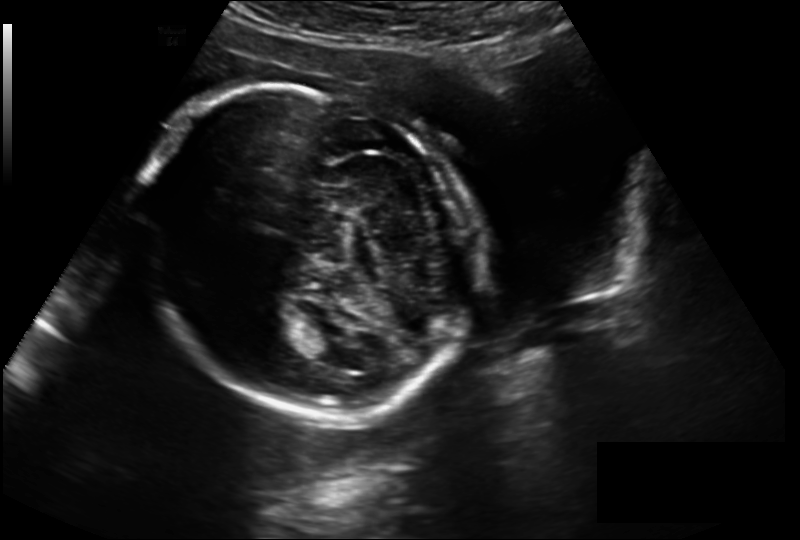
In this fetal head ultrasound, give the bounding box of the fetal head. Image width: 168.8 mm.

[141,85,465,422]